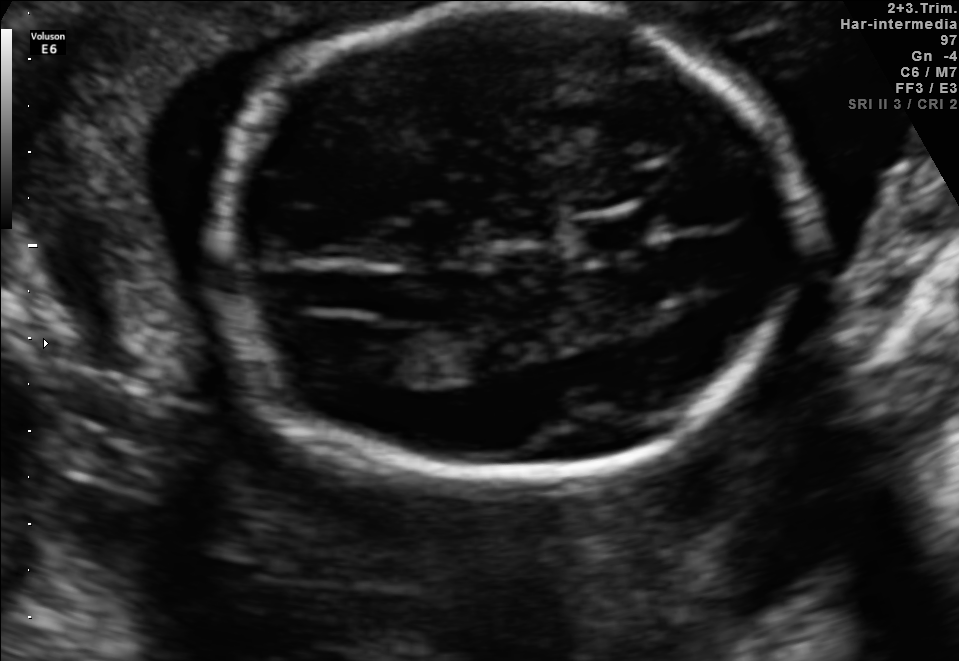
Fetal brain, trans-ventricular plane. Where is the cavum septum pellucidum?

CSP bounding box: [557,196,674,270]